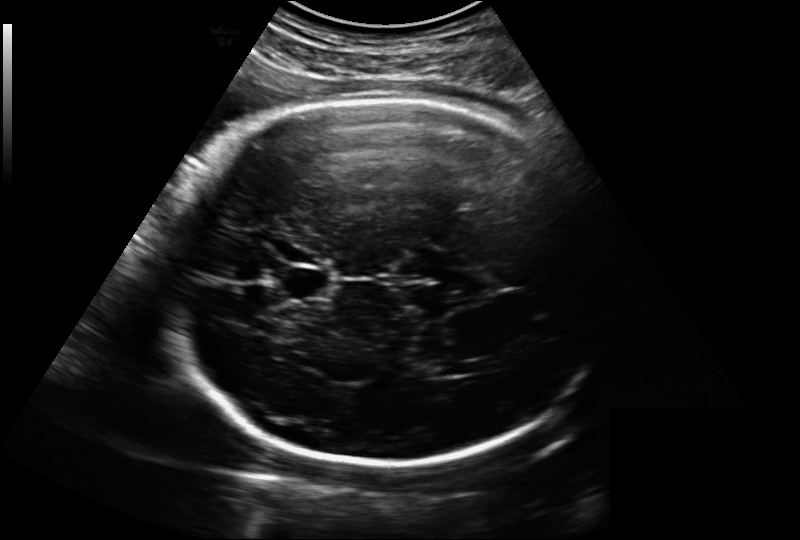
In this fetal head ultrasound, give the bounding box of the fetal head. Image width: 176.5 mm.

[156,97,614,464]